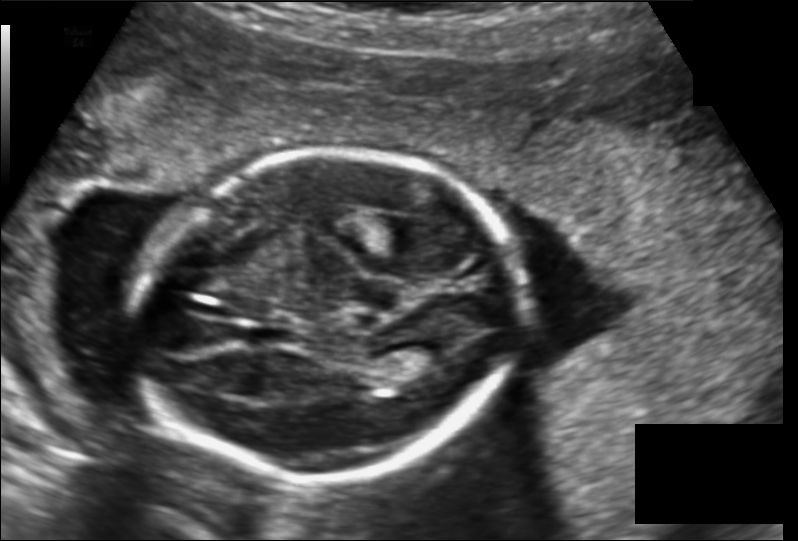
In this fetal head ultrasound, give the bounding box of the fetal head. Image width: 118.8 mm.

[134,151,524,480]